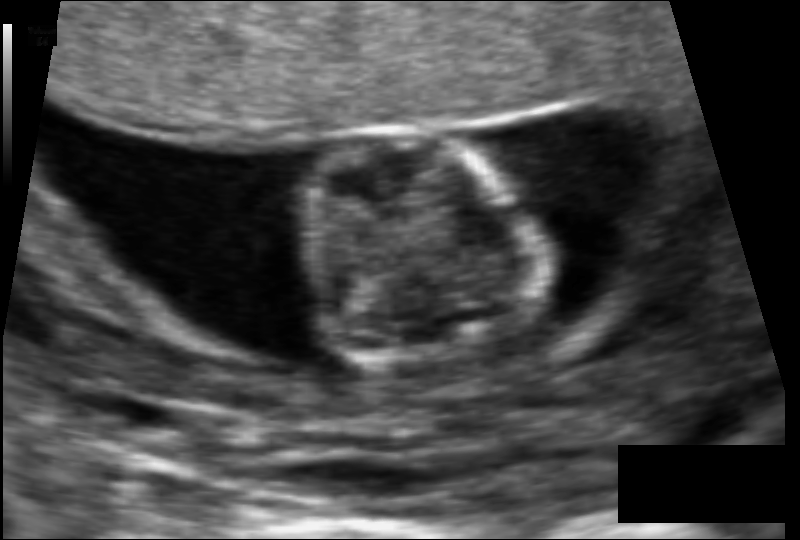
Estimate the fetal head circumference from this 2D ultrasound. Image width: 63.1 mm.

Head circumference: 63.3 mm.